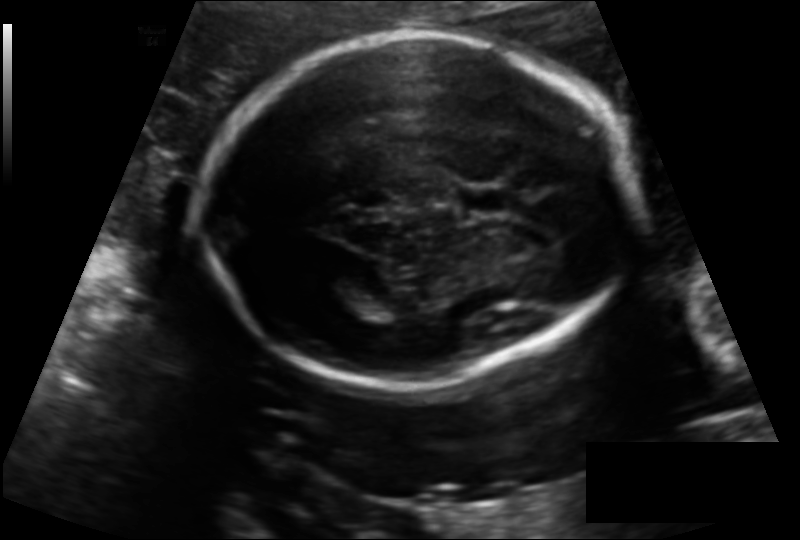
Estimate the fetal head circumference from this 2D ultrasound.

Head circumference: 177.5 mm (image width 111.5 mm).